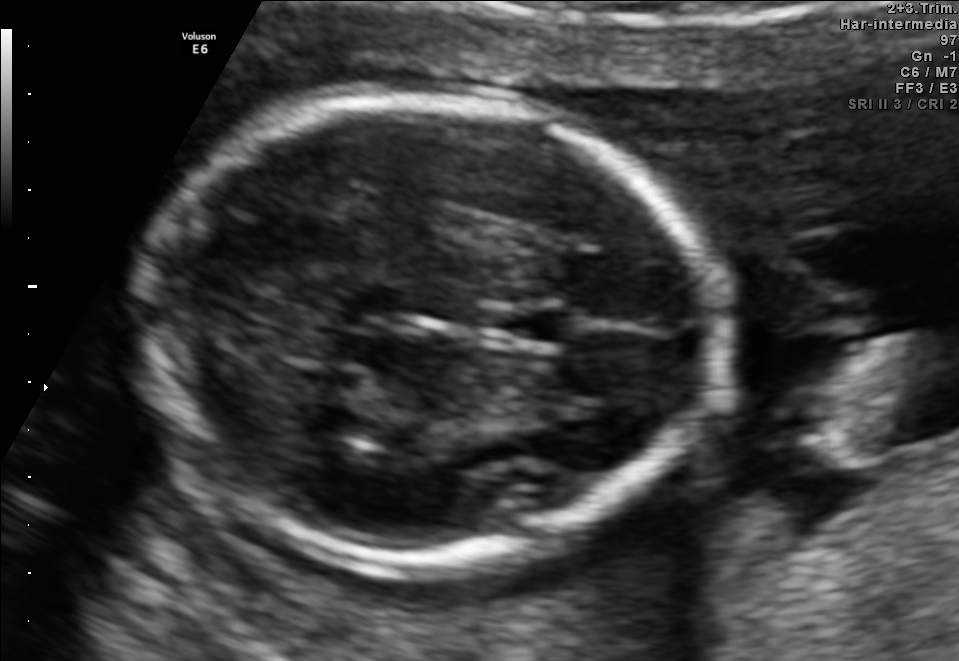
Fetal brain, trans-thalamic plane. Locate the fetal head and, if visible, the cavum septum pellucidum (CSP) and lateral ventricle (LV). Give bounding boxes as [x1,y1,x2,y2].

Head: [139,98,724,567]
CSP: [496,308,573,344]